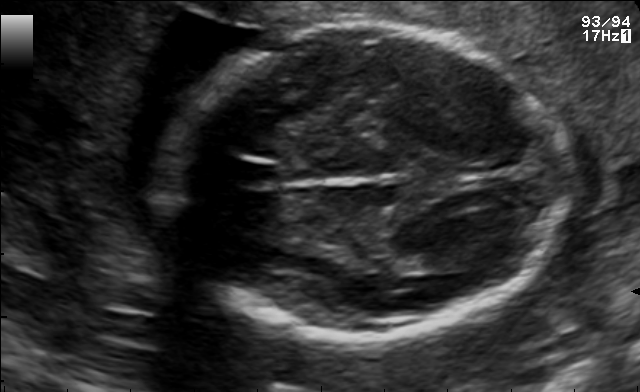
Fetal brain, trans-thalamic plane. Give [x1,y1,x2,y2] bounding boxes for each visible structure among: fetal head, CSP, LV.

Head: [155,27,567,339]
CSP: [228,160,279,188]
Lateral ventricle: [419,248,475,274]